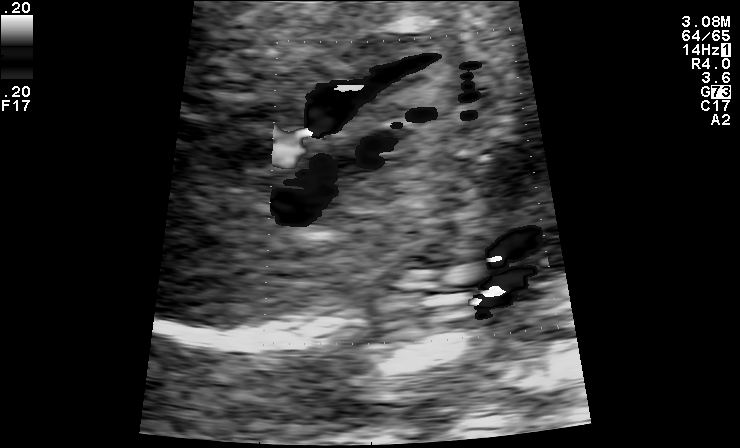
Classify this ultrasound image as one of these — fetal abdomen, fetal brain, fetal femur, fetal thorax, maternal cervix, or other. If it's fetal brain and one of the three standard brain planes (trans-thalamic, trans-cerebellum, trans-ventricular), name which.

Other